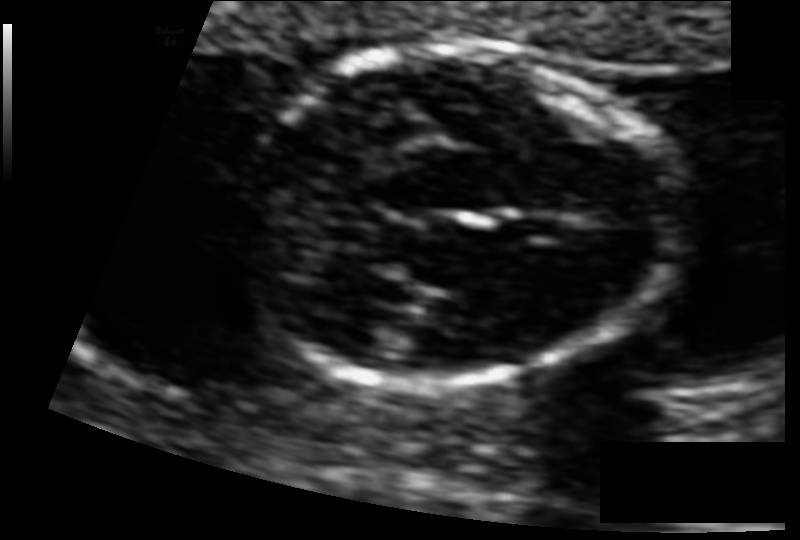
Estimate the fetal head circumference from this 2D ultrasound. Image width: 58.4 mm.

Head circumference: 92.6 mm.